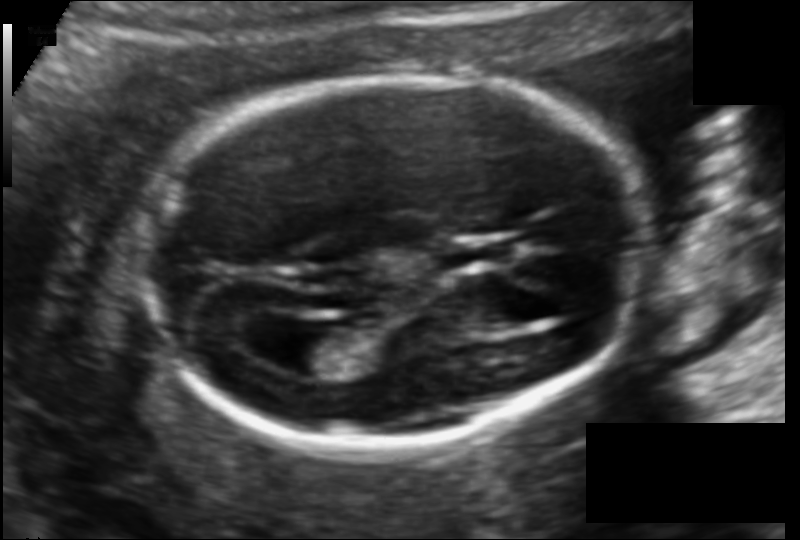
Fetal head ultrasound. Image width: 91.5 mm. Locate the lateral ventricle.

Lateral ventricle: [257,323,335,379]